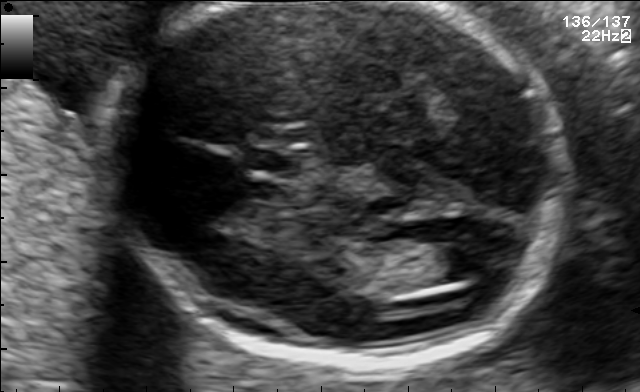
Classify this ultrasound image as one of these — fetal abdomen, fetal brain, fetal femur, fetal thorax, maternal cervix, or other. If it's fetal brain and one of the three standard brain planes (trans-thalamic, trans-cerebellum, trans-ventricular), name which.

Fetal brain (trans-ventricular plane)